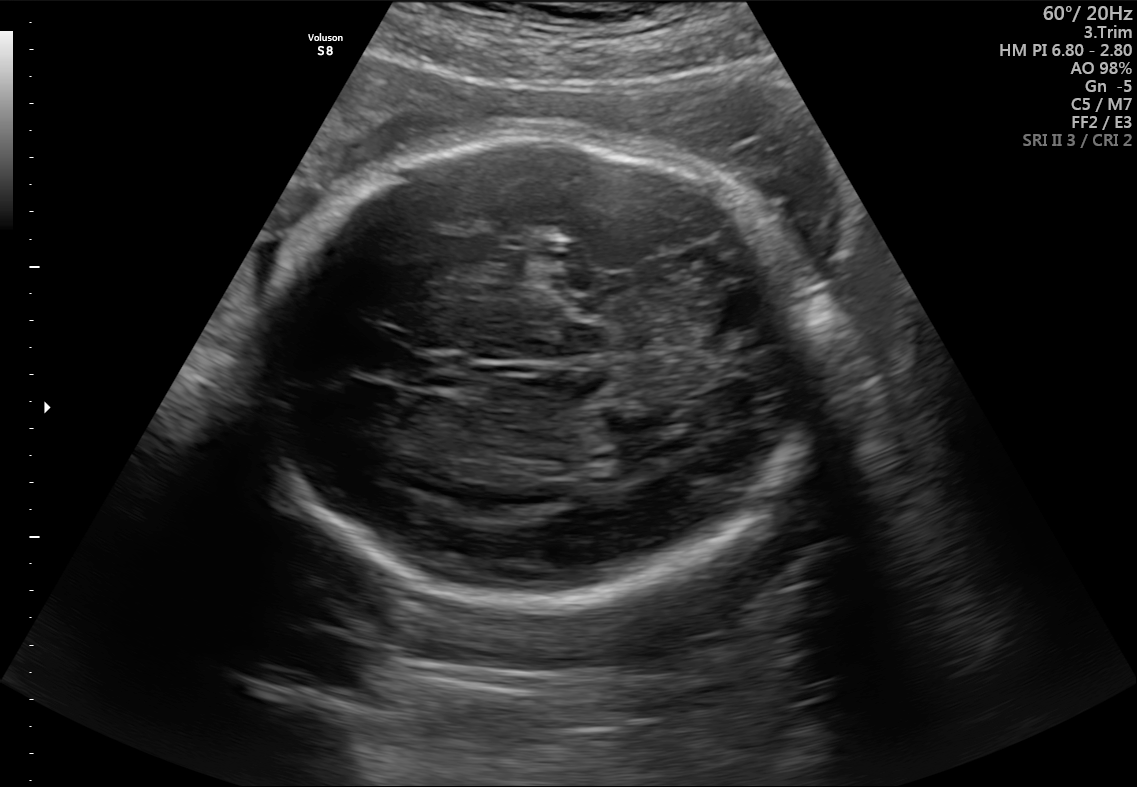
Fetal brain, trans-thalamic plane. Locate the fetal head and, if visible, the cavum septum pellucidum (CSP) and lateral ventricle (LV). Give bounding boxes as [x1,y1,x2,y2].

Head: [251,135,822,607]
CSP: [398,351,458,394]